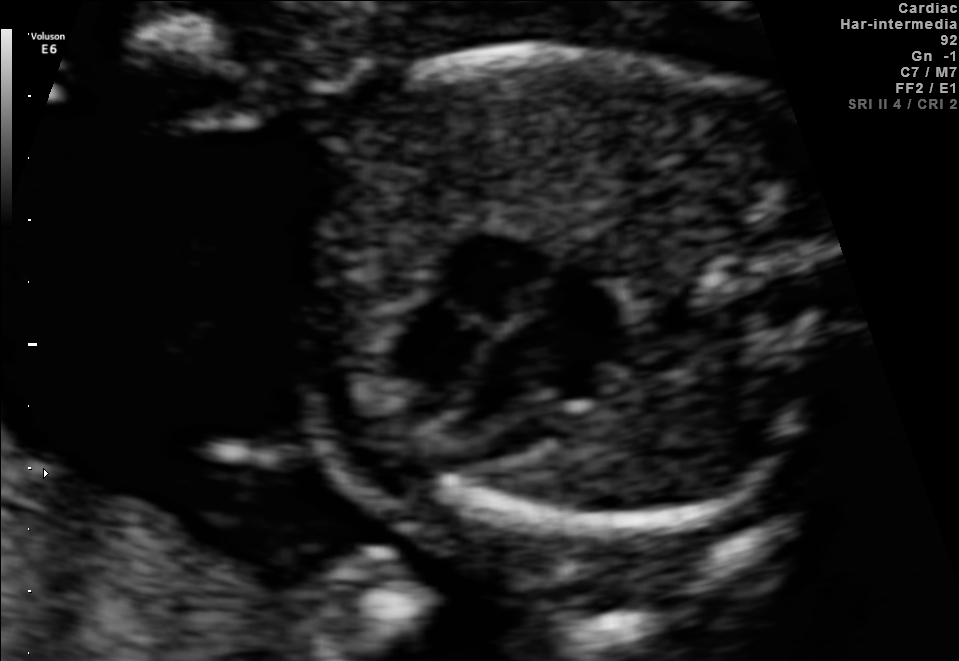
Which standard ultrasound plane is shown: fetal abdomen, fetal brain, fetal femur, fetal thorax, maternal cervix, or other? If it's fetal brain and one of the three standard brain planes (trans-thalamic, trans-cerebellum, trans-ventricular), name which.

Fetal thorax